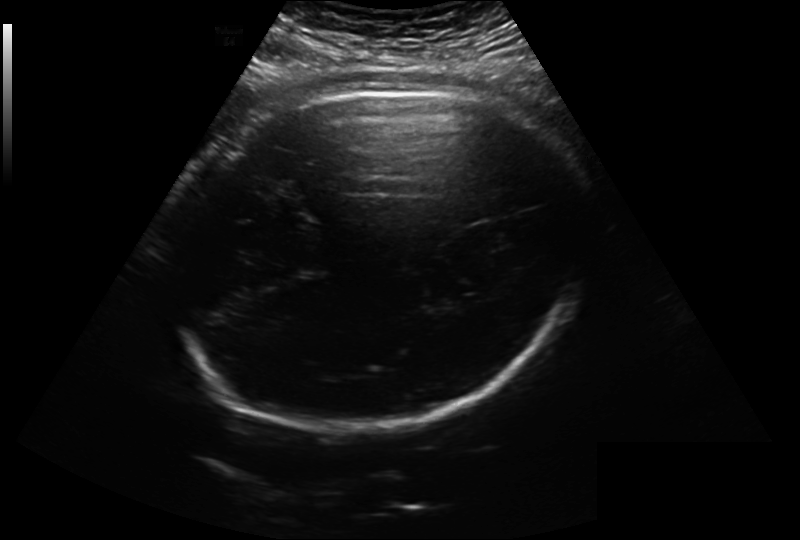
Estimate the fetal head circumference from this 2D ultrasound. Image width: 223.6 mm.

Head circumference: 346.4 mm.